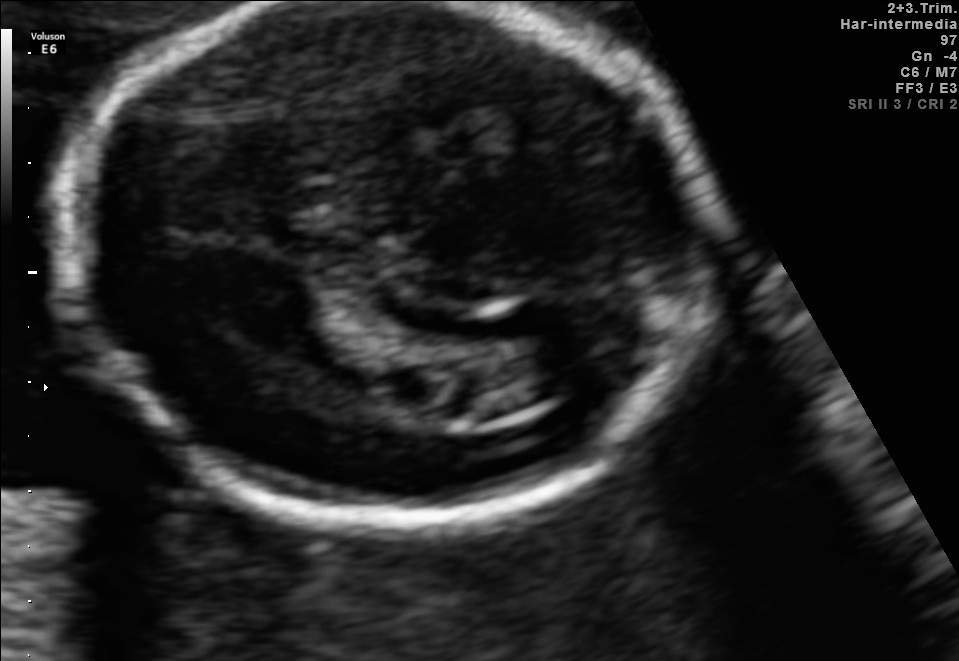
Fetal brain, trans-ventricular plane. Locate the lateral ventricle.

Lateral ventricle: [512,330,609,407]